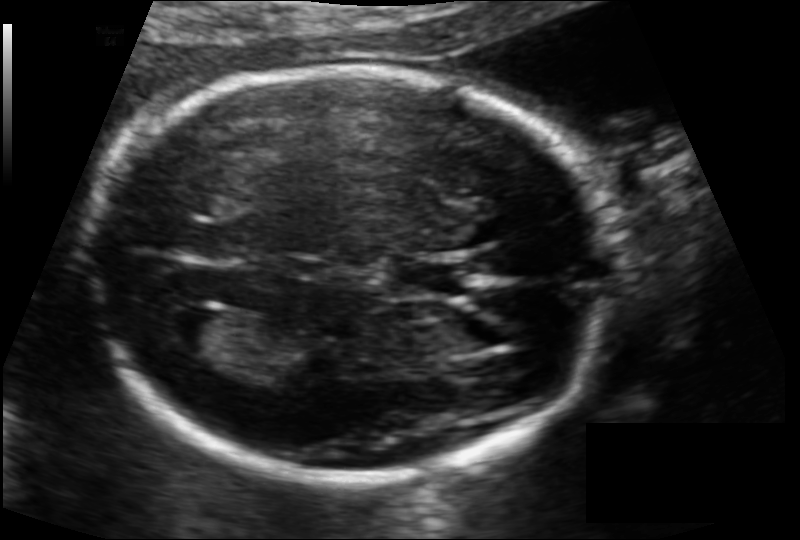
Fetal head ultrasound. Image width: 91.1 mm. Locate the cavum septum pellucidum.

CSP: [388,257,469,297]